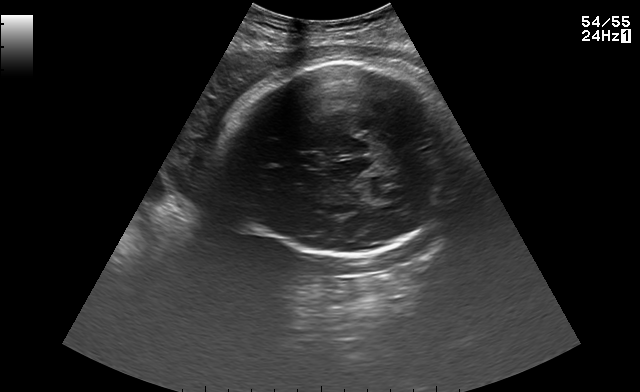
Classify this ultrasound image as one of these — fetal abdomen, fetal brain, fetal femur, fetal thorax, maternal cervix, or other. If it's fetal brain and one of the three standard brain planes (trans-thalamic, trans-cerebellum, trans-ventricular), name which.

Fetal brain (trans-thalamic plane)